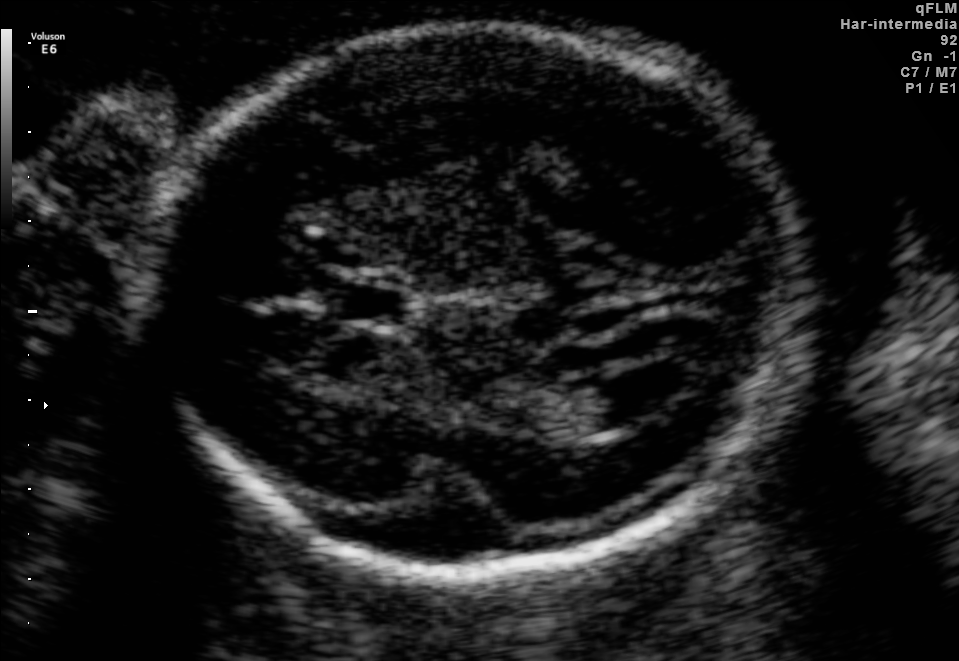
In this fetal brain, trans-ventricular plane, give the bounding box of the lateral ventricle.

[567,357,676,438]